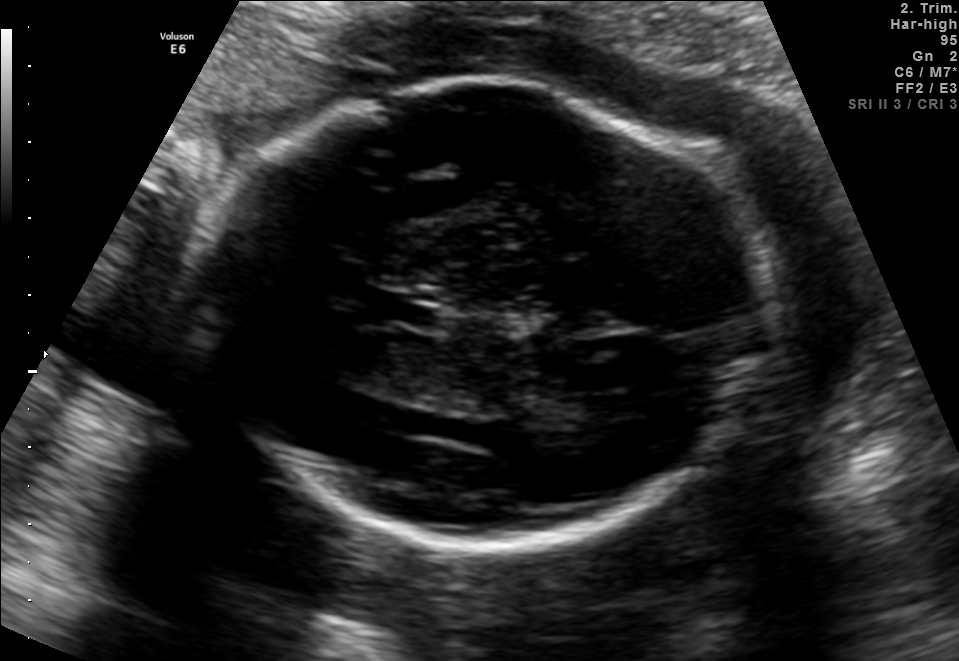
Fetal brain, trans-thalamic plane. Locate the cavum septum pellucidum.

CSP: [370,289,441,328]